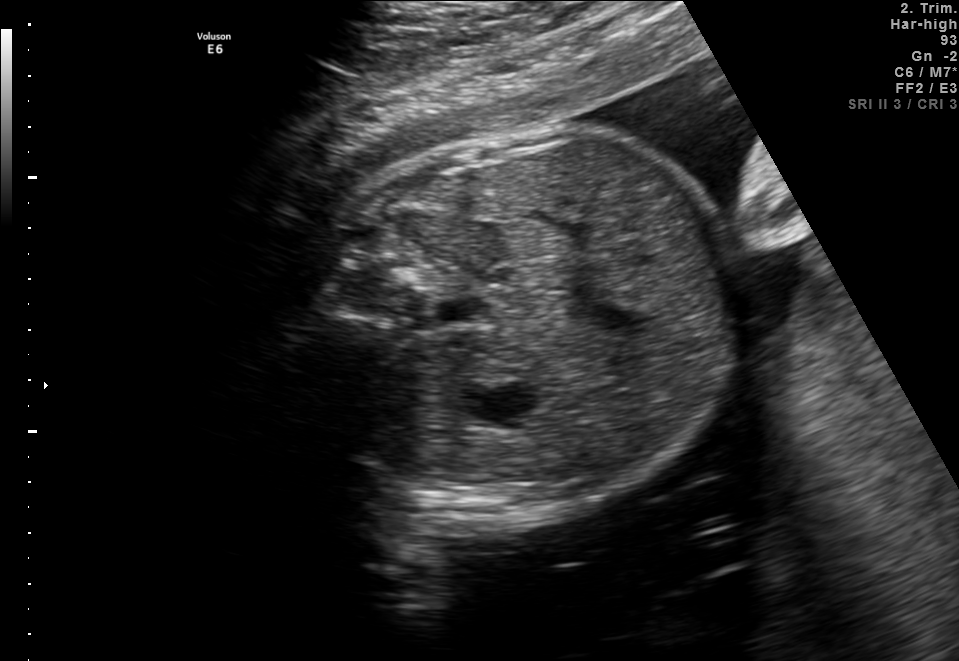
Which standard ultrasound plane is shown: fetal abdomen, fetal brain, fetal femur, fetal thorax, maternal cervix, or other? If it's fetal brain and one of the three standard brain planes (trans-thalamic, trans-cerebellum, trans-ventricular), name which.

Fetal abdomen